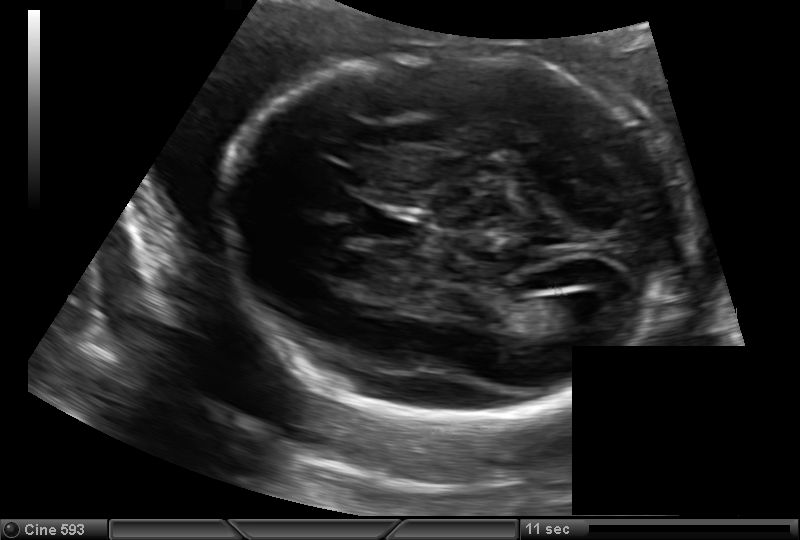
Estimate the fetal head circumference from this 2D ultrasound. Image width: 115.2 mm.

Head circumference: 196.0 mm.